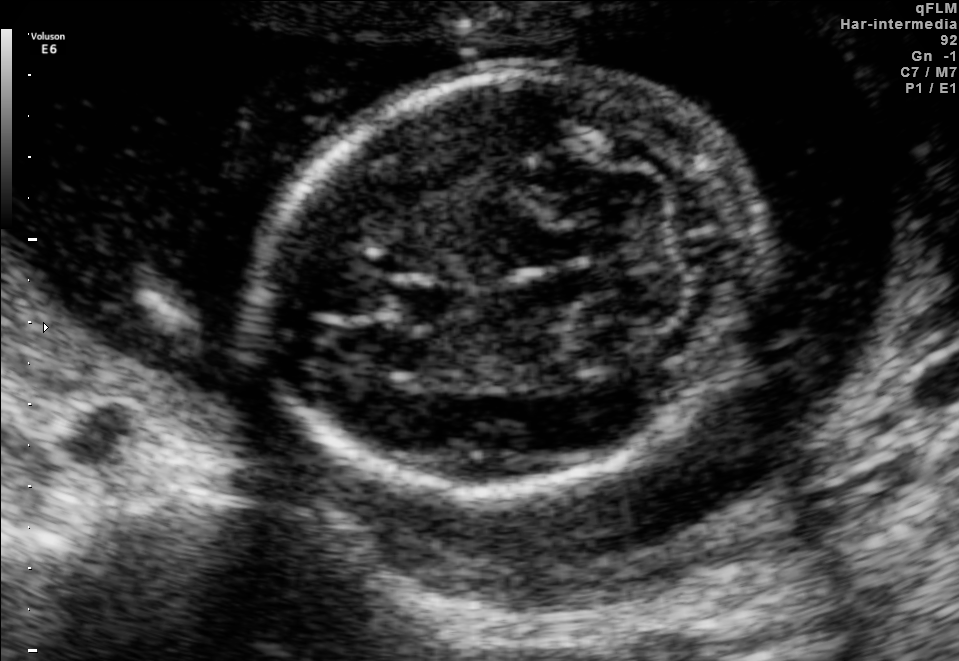
Identify the standard plane in this ultrasound image: fetal abdomen, fetal brain, fetal femur, fetal thorax, maternal cervix, or other. If it's fetal brain and one of the three standard brain planes (trans-thalamic, trans-cerebellum, trans-ventricular), name which.

Fetal brain (trans-cerebellum plane)